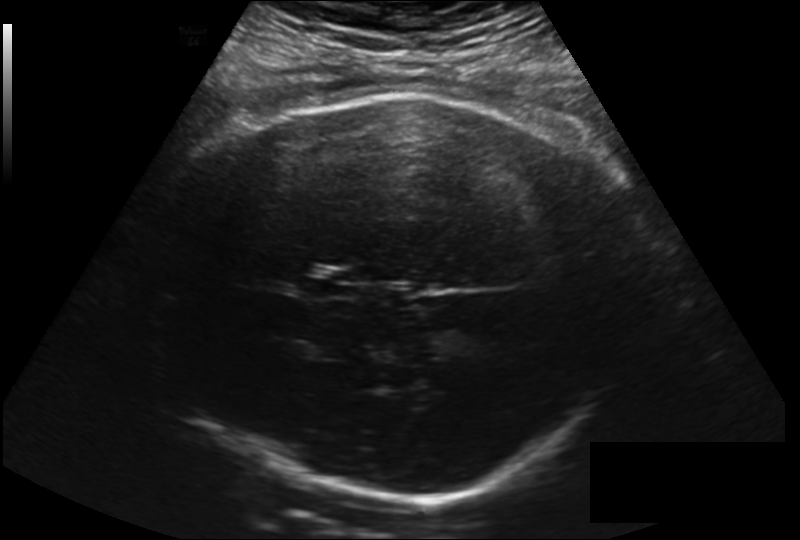
Measure the fetal head circumference shown in this ultrasound image. Image width: 179.8 mm.

Head circumference: 327.9 mm.